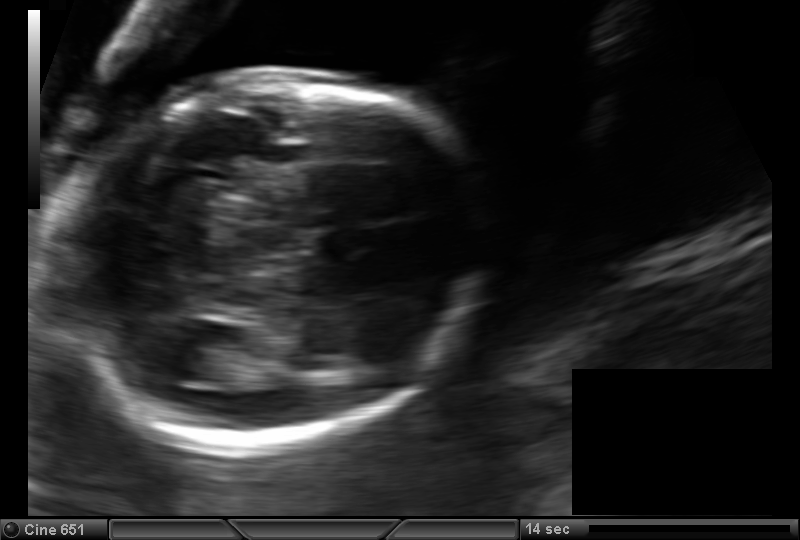
Fetal head ultrasound. Image width: 106.1 mm. Where is the fetal head?

Head bounding box: [56,82,482,450]